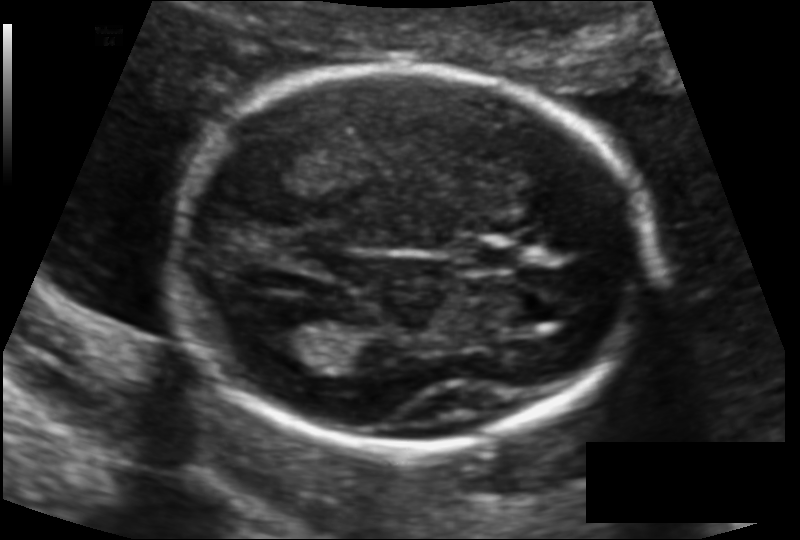
Fetal head ultrasound. Image width: 93.3 mm. Where is the fetal head?

Head bounding box: [172,68,652,448]